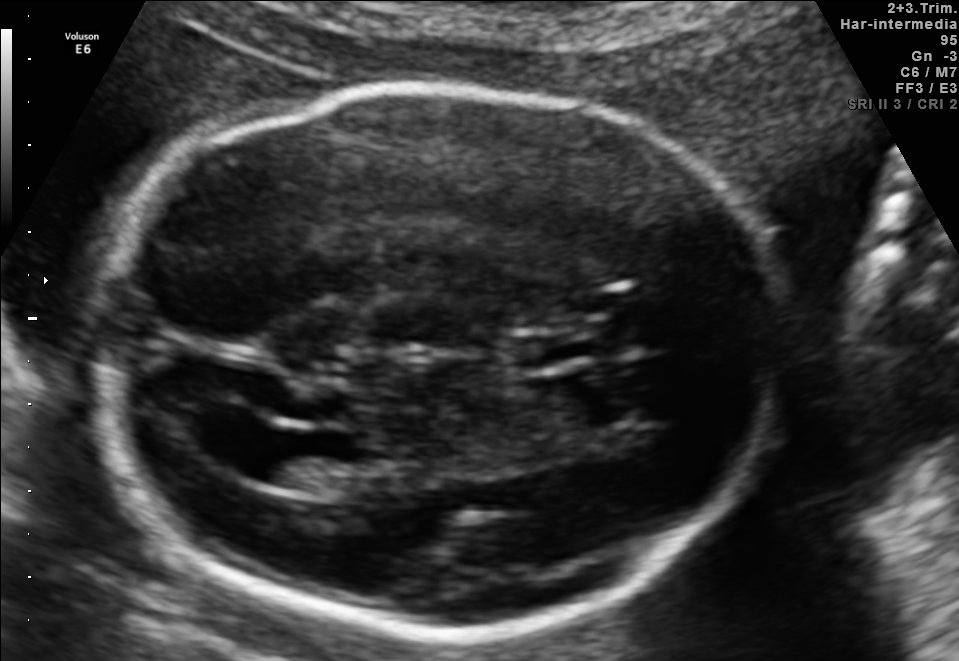
Fetal brain, trans-ventricular plane. Where is the fetal head?

Head bounding box: [78,77,803,644]